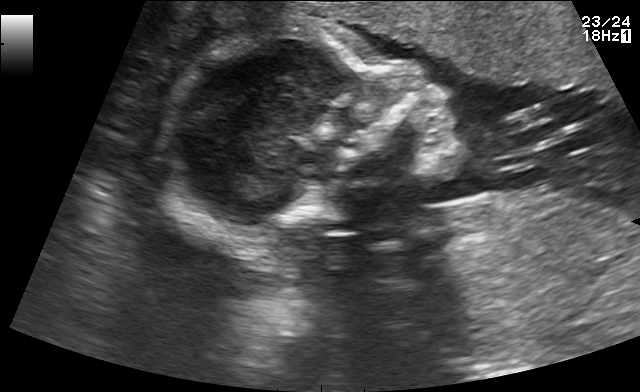
Which standard ultrasound plane is shown: fetal abdomen, fetal brain, fetal femur, fetal thorax, maternal cervix, or other? If it's fetal brain and one of the three standard brain planes (trans-thalamic, trans-cerebellum, trans-ventricular), name which.

Other